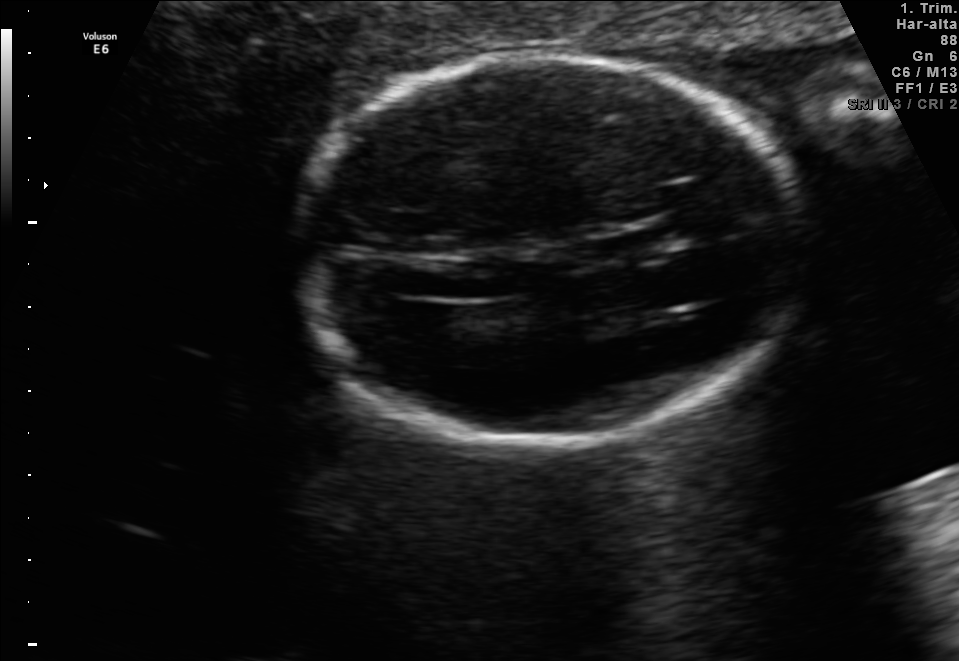
Fetal brain, trans-thalamic plane. Give [x1,y1,x2,y2] bounding boxes for each visible structure among: fetal head, CSP, LV.

Head: [297,58,804,443]